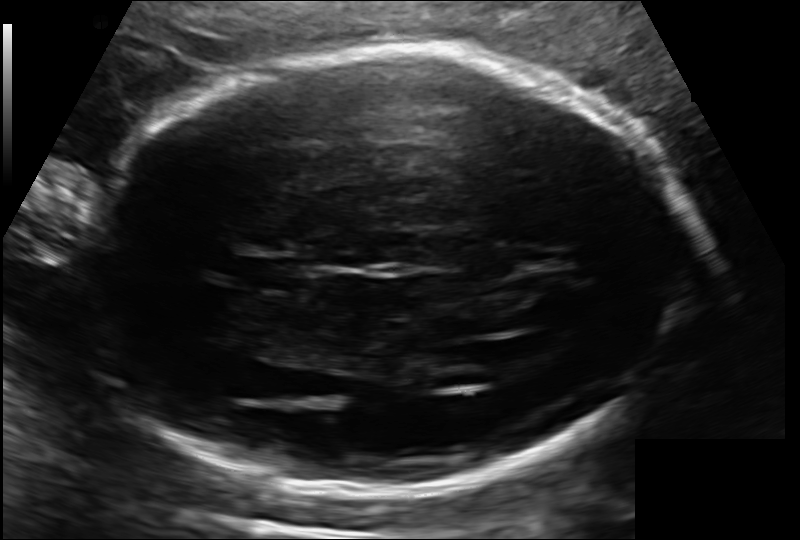
Fetal head ultrasound. Image width: 114.4 mm. Give [x1,y1,x2,y2] bounding boxes for each visible structure among: fetal head, CSP, LV.

Head: [79,48,694,495]
CSP: [235,252,306,294]
Lateral ventricle: [507,320,591,381]